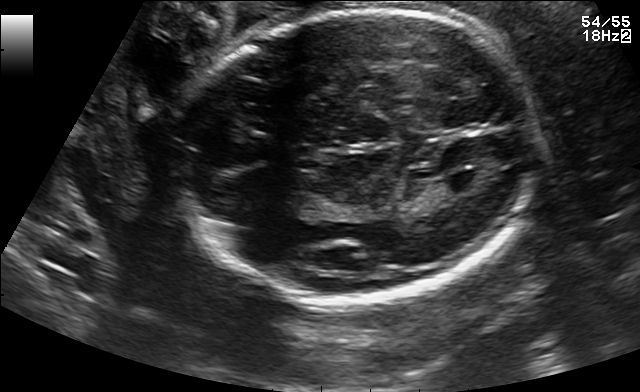
Fetal brain, trans-ventricular plane. Locate the fetal head.

Head: [168,5,549,307]